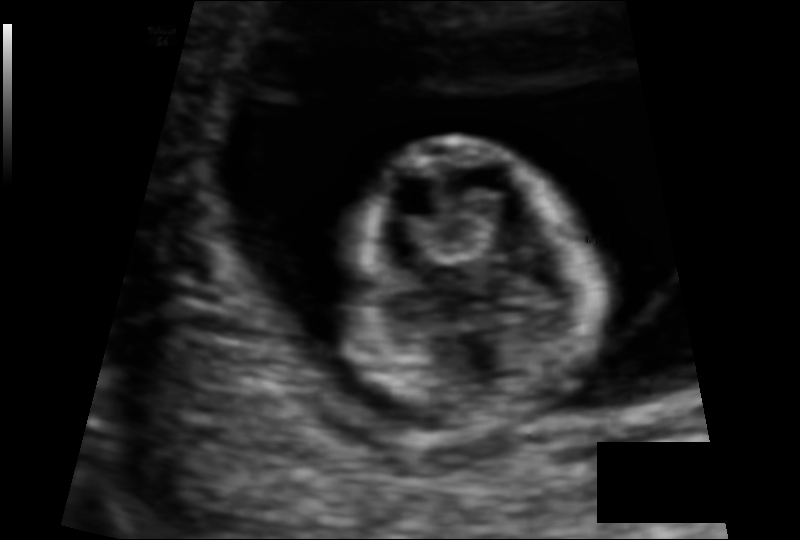
In this fetal head ultrasound, give bounding boxes for the head outline, cavum septum pellucidum (CSP), and lateral ventricle (LV), where visible. Image width: 70.2 mm.

Head: [349,138,596,428]